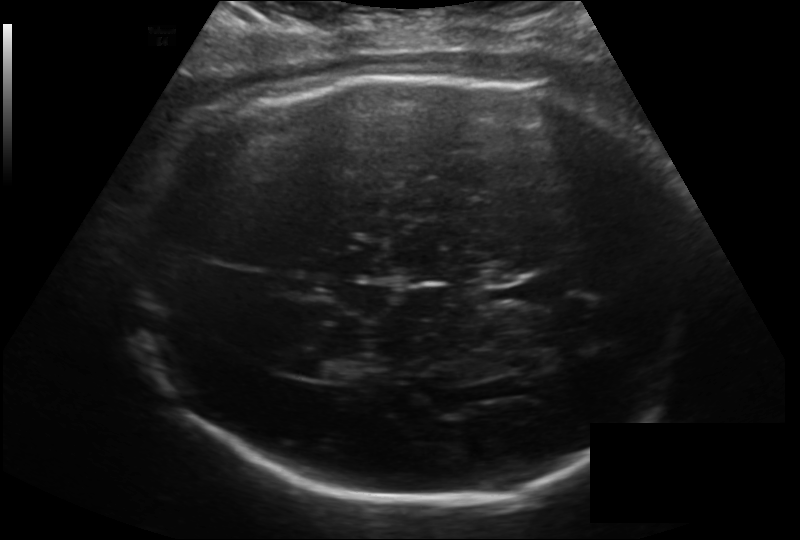
Fetal head ultrasound. Image width: 154.4 mm. Locate the fetal head and, if visible, the cavum septum pellucidum (CSP) and lateral ventricle (LV). Give bounding boxes as [x1,y1,x2,y2].

Head: [126,75,707,502]
CSP: [515,265,585,306]
Lateral ventricle: [304,349,365,384]